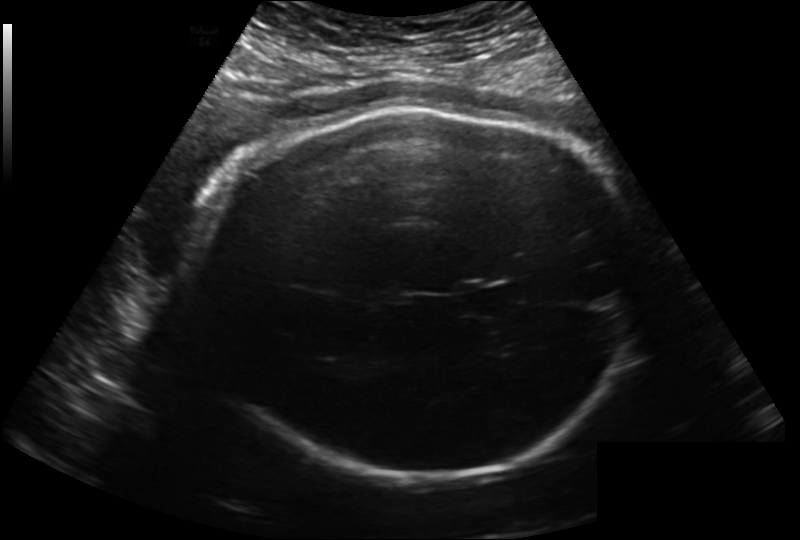
Fetal head ultrasound. Image width: 177.2 mm. Give [x1,y1,x2,y2] bounding boxes for each visible structure among: fetal head, CSP, LV.

Head: [196,106,639,480]